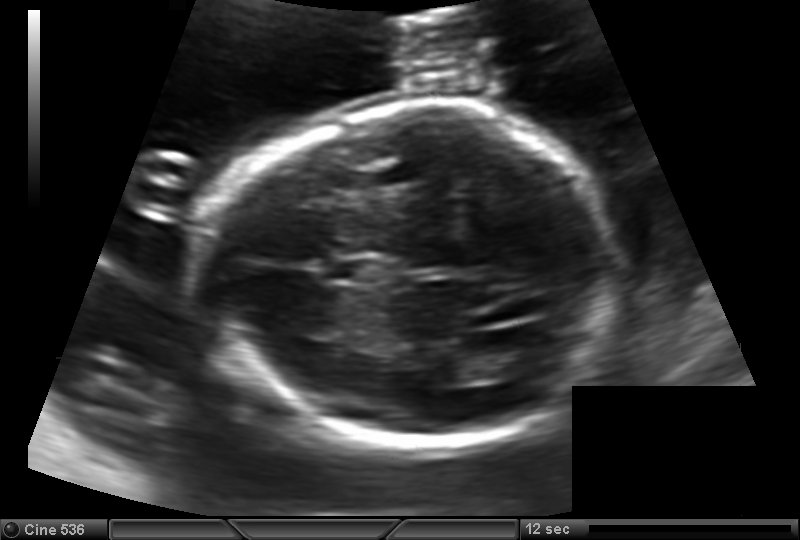
Fetal head ultrasound. Image width: 115.2 mm. Locate the fetal head and, if visible, the cavum septum pellucidum (CSP) and lateral ventricle (LV). Give bounding boxes as [x1,y1,x2,y2].

Head: [201,104,619,449]
CSP: [335,259,379,282]
Lateral ventricle: [482,339,550,382]